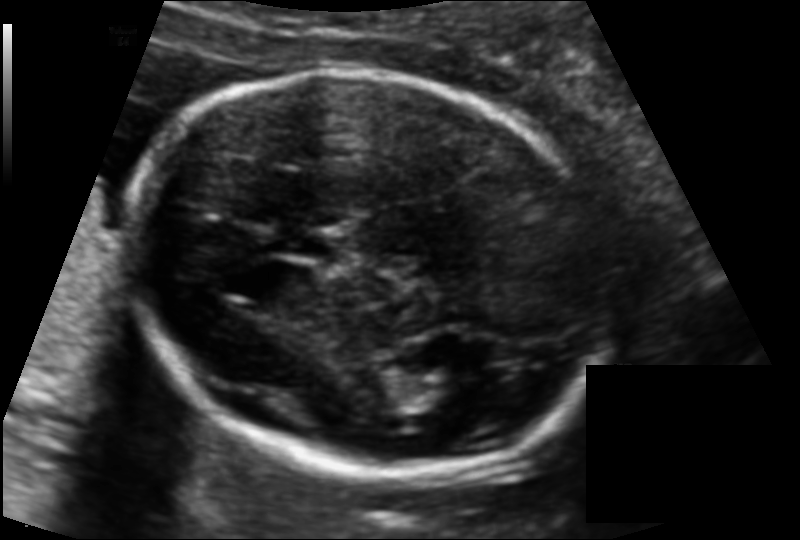
Estimate the fetal head circumference from this 2D ultrasound.

Head circumference: 170.1 mm (image width 93.1 mm).